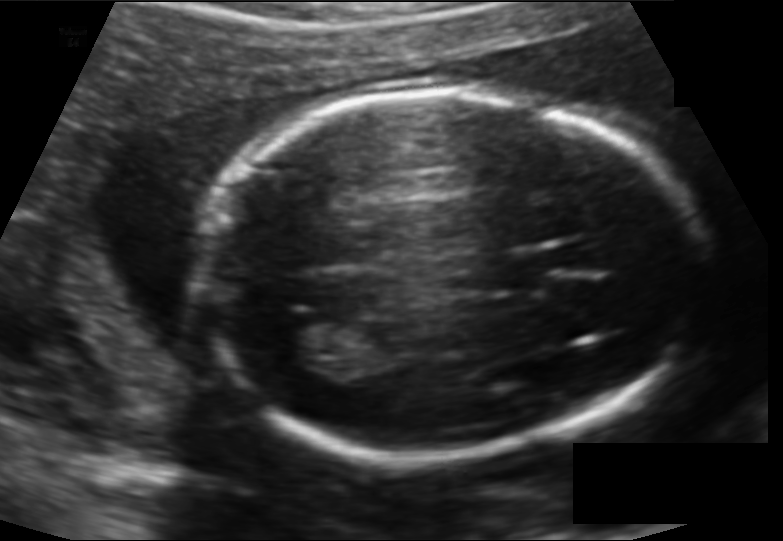
What is the fetal head circumference? Image width is 100.2 mm.

182.9 mm